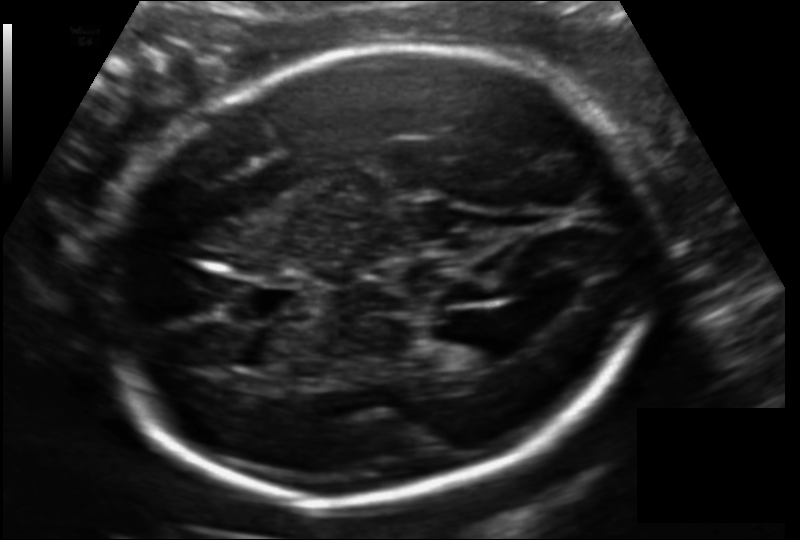
Estimate the fetal head circumference from this 2D ultrasound.

Head circumference: 224.0 mm (image width 111.6 mm).